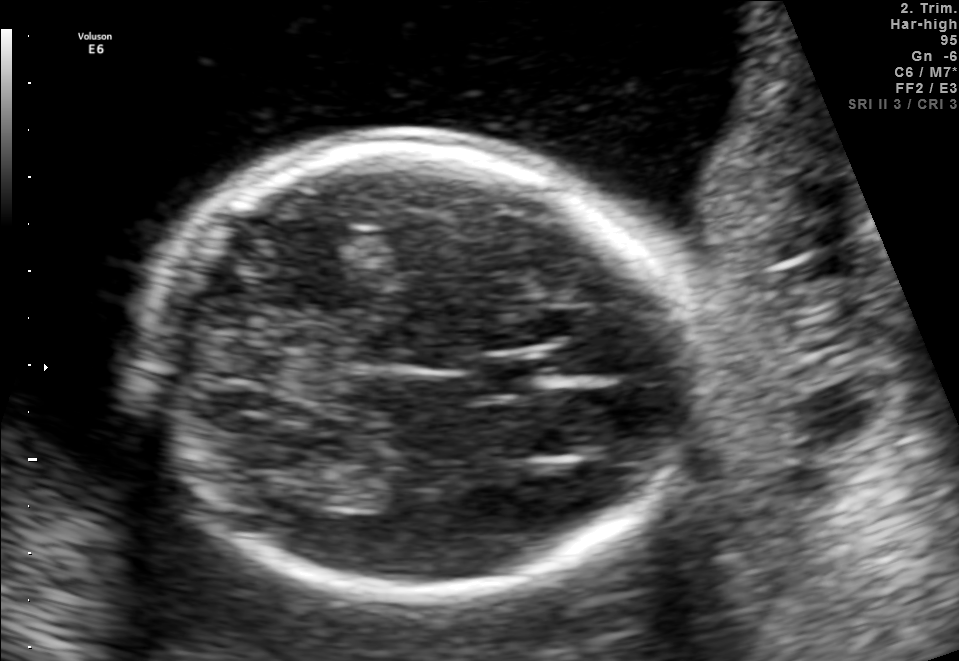
Fetal brain, trans-thalamic plane. Give [x1,y1,x2,y2] bounding boxes for each visible structure among: fetal head, CSP, LV.

Head: [143,143,692,592]
CSP: [471,355,545,396]